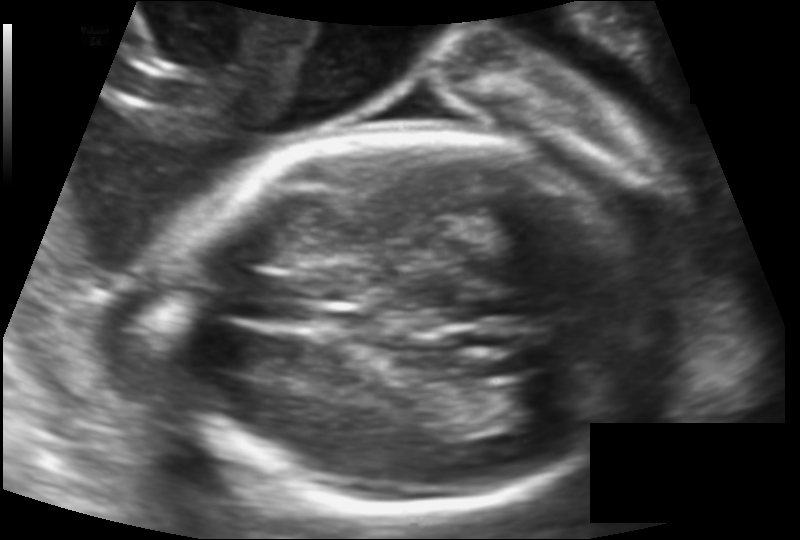
Measure the fetal head circumference shown in this ultrasound image. Image width: 106.2 mm.

Head circumference: 177.5 mm.